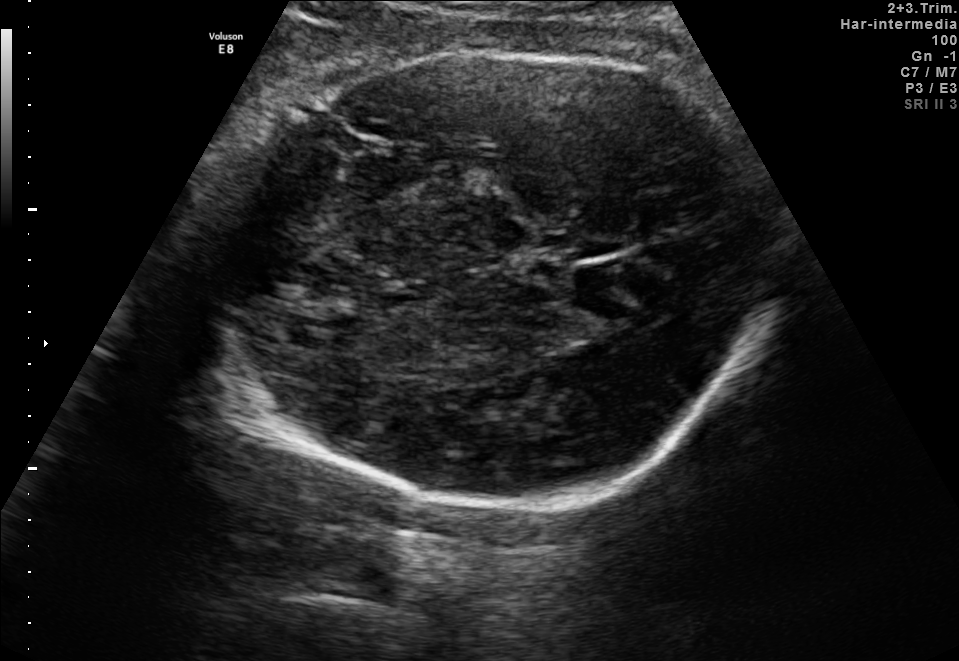
In this fetal brain, trans-thalamic plane, give bounding boxes for the head outline, cavum septum pellucidum (CSP), and lateral ventricle (LV), where visible.

Head: [206,44,779,519]